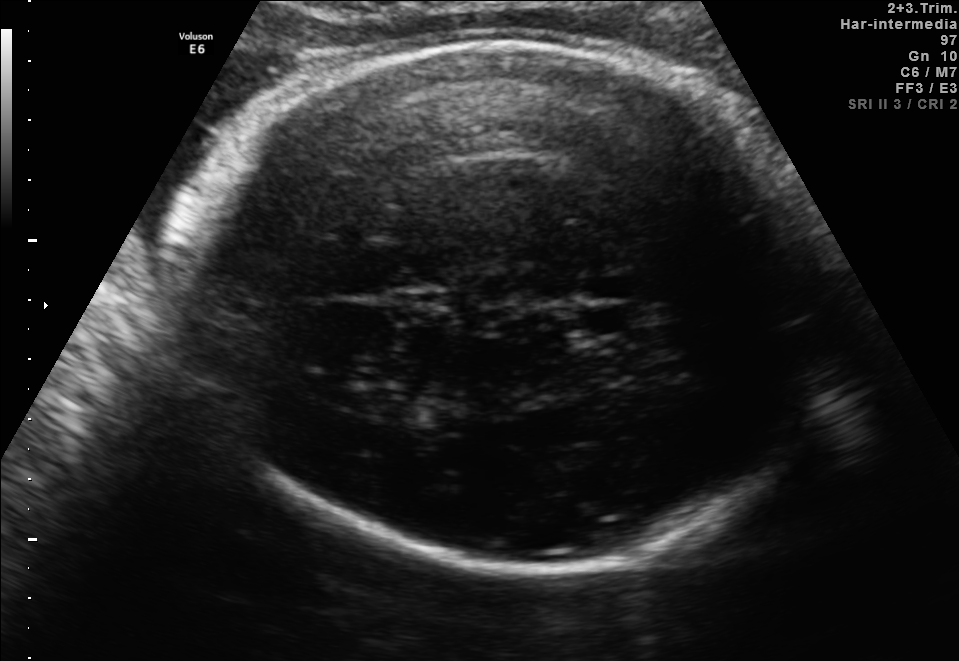
In this fetal brain, trans-thalamic plane, give bounding boxes for the head outline, cavum septum pellucidum (CSP), and lateral ventricle (LV), where visible.

Head: [197,38,836,569]
CSP: [580,304,629,337]